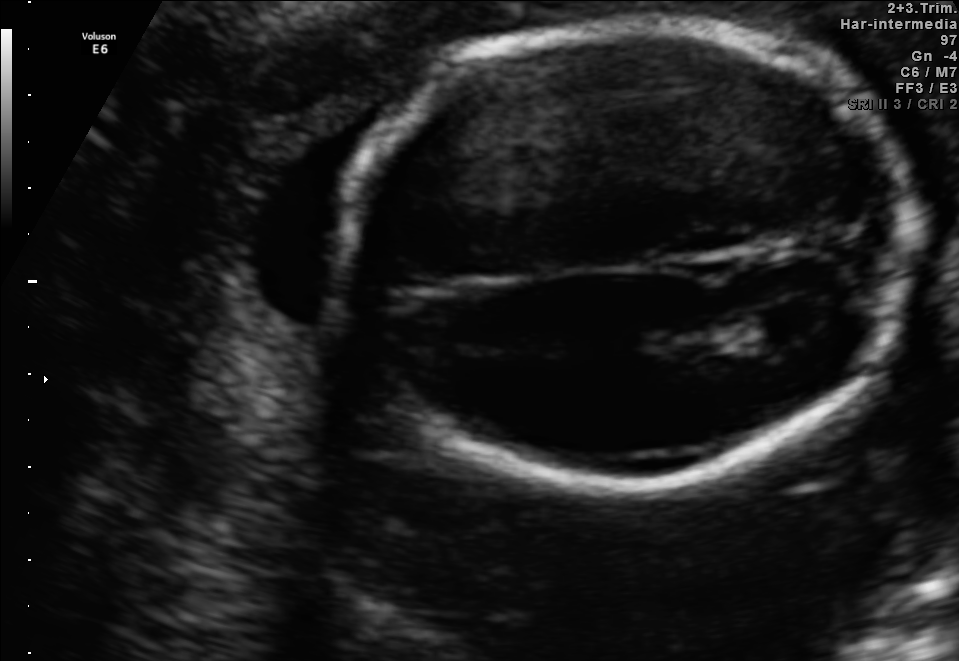
Fetal brain, trans-ventricular plane. Give [x1,y1,x2,y2] bounding boxes for each visible structure among: fetal head, CSP, LV.

Head: [330,11,923,502]